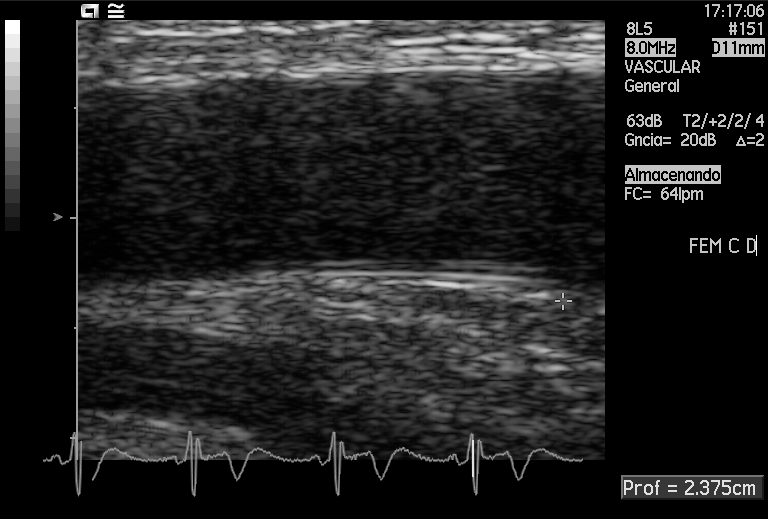
Which standard ultrasound plane is shown: fetal abdomen, fetal brain, fetal femur, fetal thorax, maternal cervix, or other? If it's fetal brain and one of the three standard brain planes (trans-thalamic, trans-cerebellum, trans-ventricular), name which.

Other